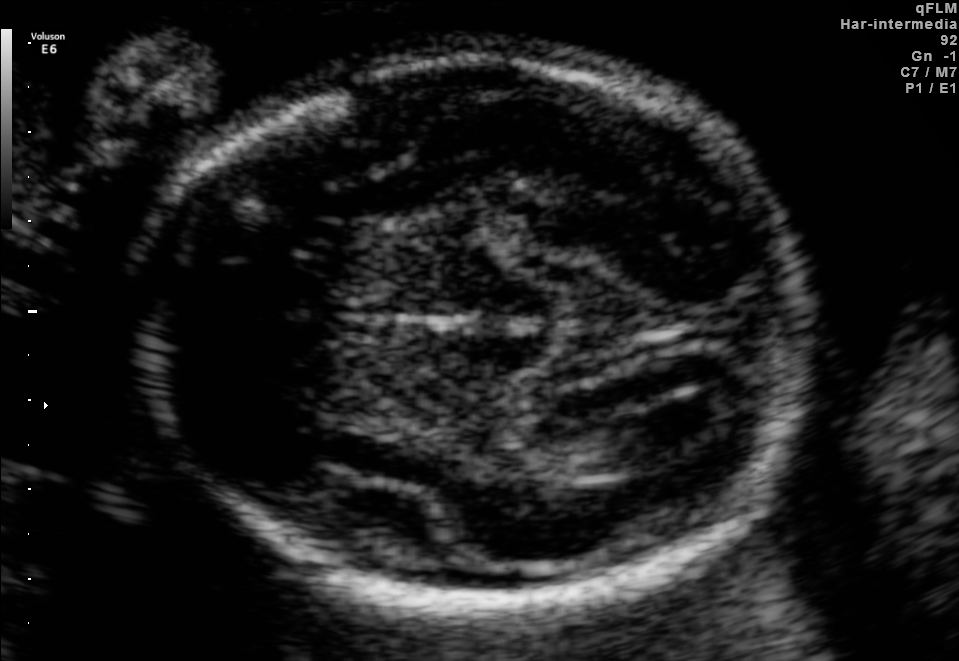
In this fetal brain, trans-thalamic plane, give the bounding box of the fetal head.

[134,56,817,601]